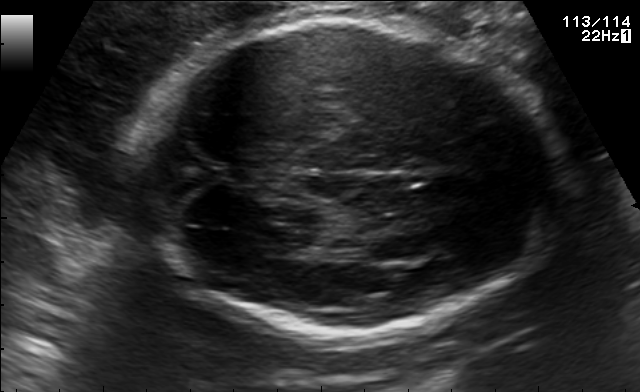
Fetal brain, trans-thalamic plane. Where is the fetal head?

Head bounding box: [131,18,577,336]